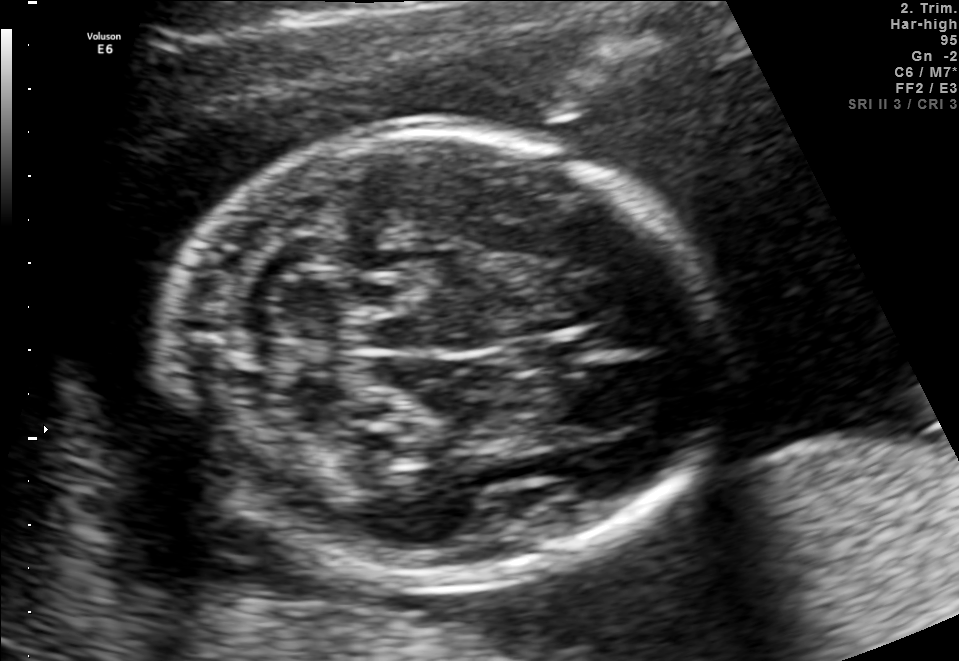
Fetal brain, trans-cerebellum plane. Locate the cavum septum pellucidum.

CSP: [504,333,574,375]